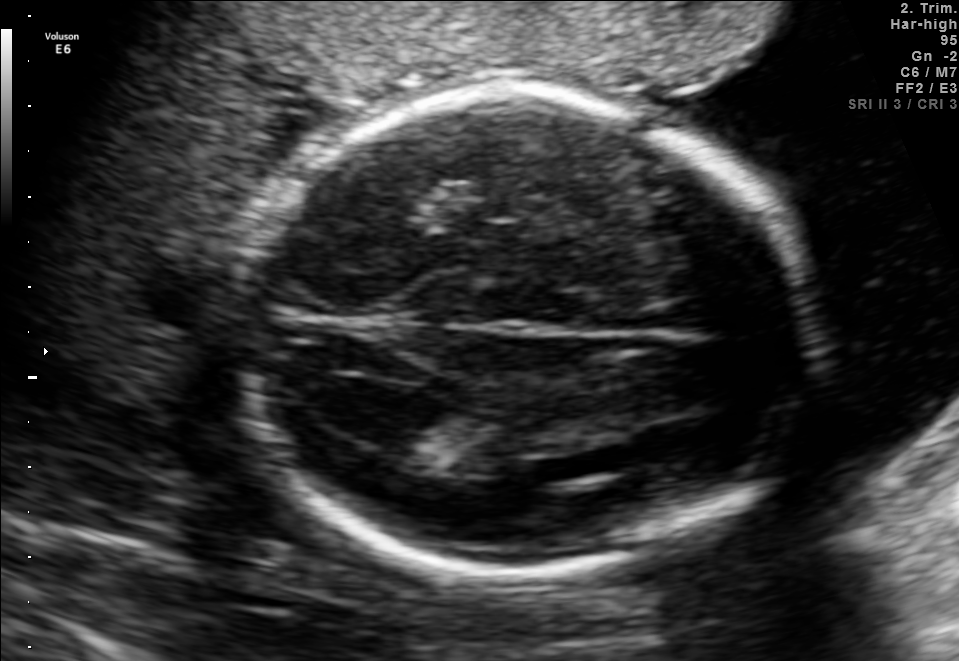
Fetal brain, trans-ventricular plane. Where is the lateral ventricle?

Lateral ventricle bounding box: [320,359,448,462]